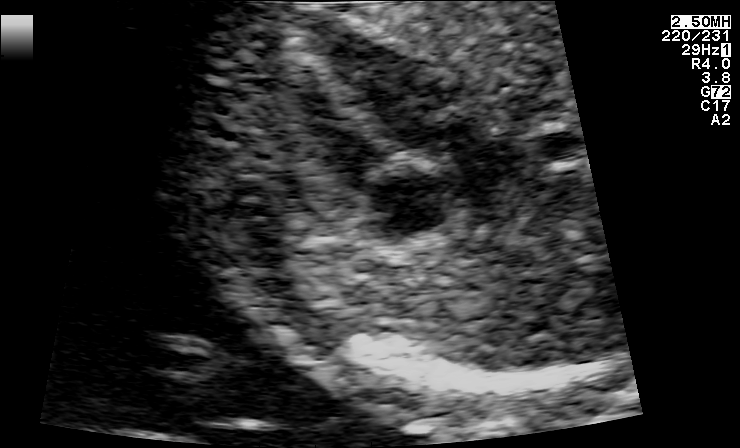
Classify this ultrasound image as one of these — fetal abdomen, fetal brain, fetal femur, fetal thorax, maternal cervix, or other. If it's fetal brain and one of the three standard brain planes (trans-thalamic, trans-cerebellum, trans-ventricular), name which.

Fetal thorax